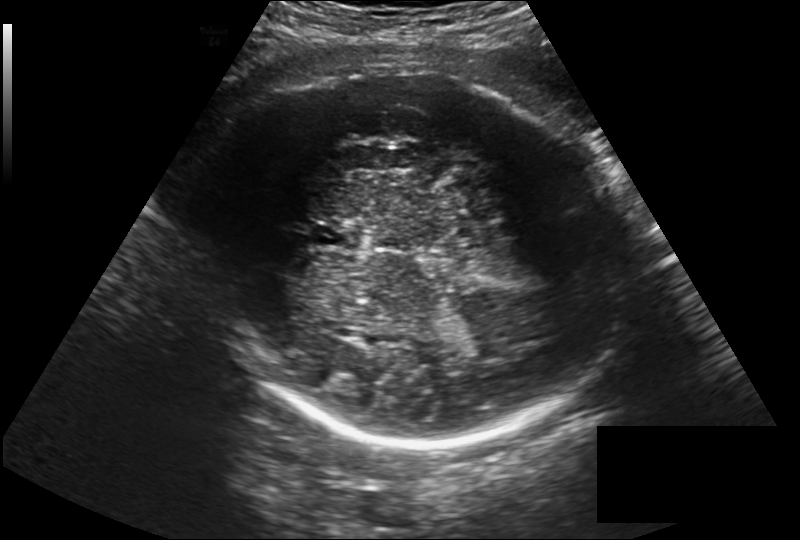
Fetal head ultrasound. Image width: 205.7 mm. Locate the cavum septum pellucidum.

CSP: [310,220,365,251]